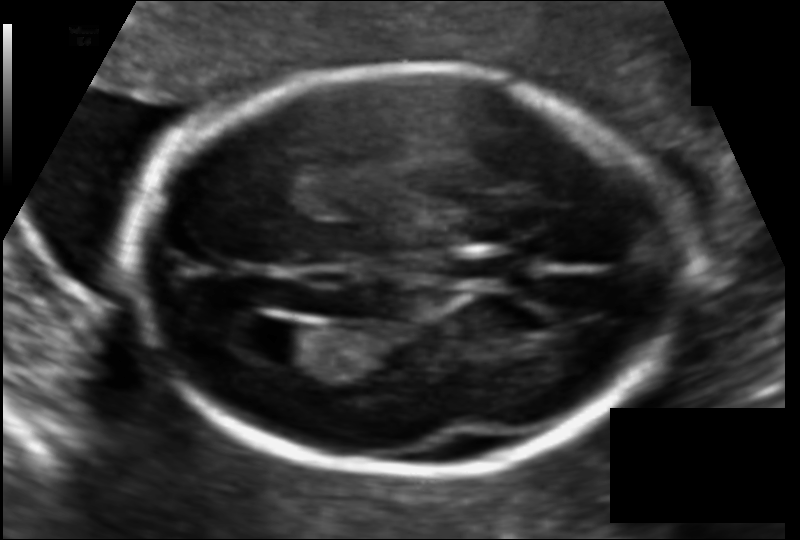
What is the fetal head circumference? Image width is 89.2 mm.

176.2 mm